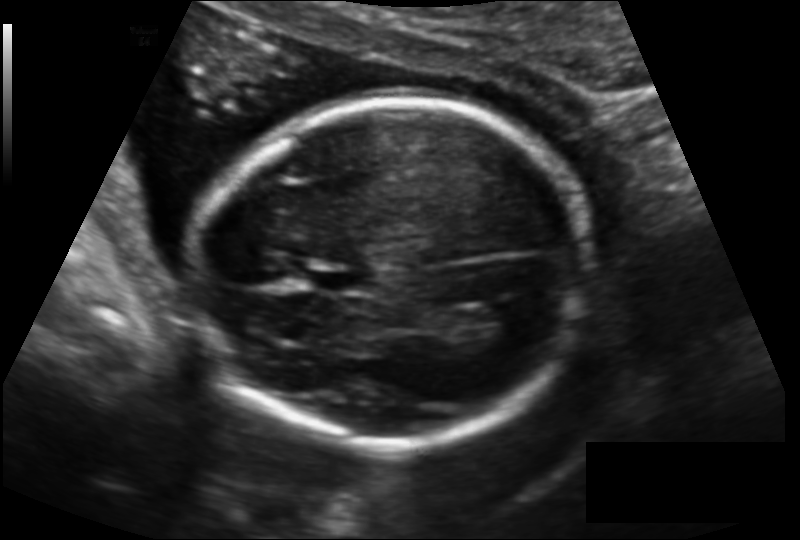
Estimate the fetal head circumference from this 2D ultrasound. Image width: 111.8 mm.

Head circumference: 167.3 mm.